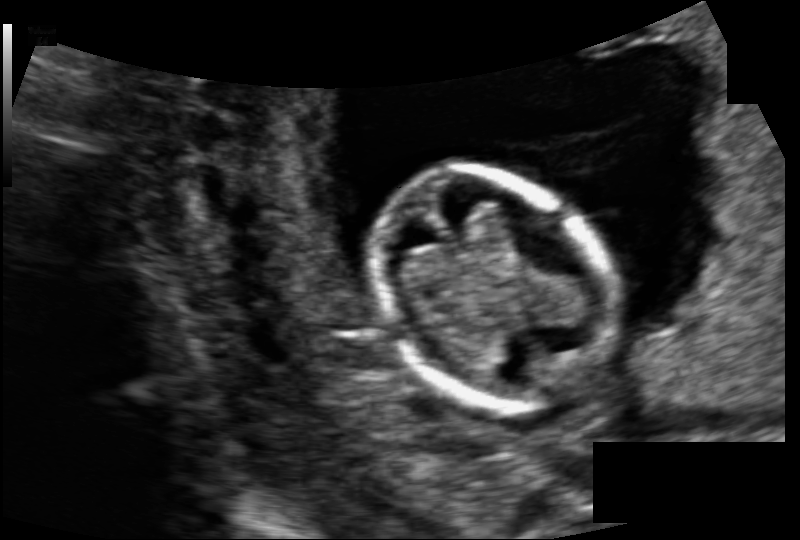
Estimate the fetal head circumference from this 2D ultrasound.

Head circumference: 82.0 mm (image width 83.3 mm).